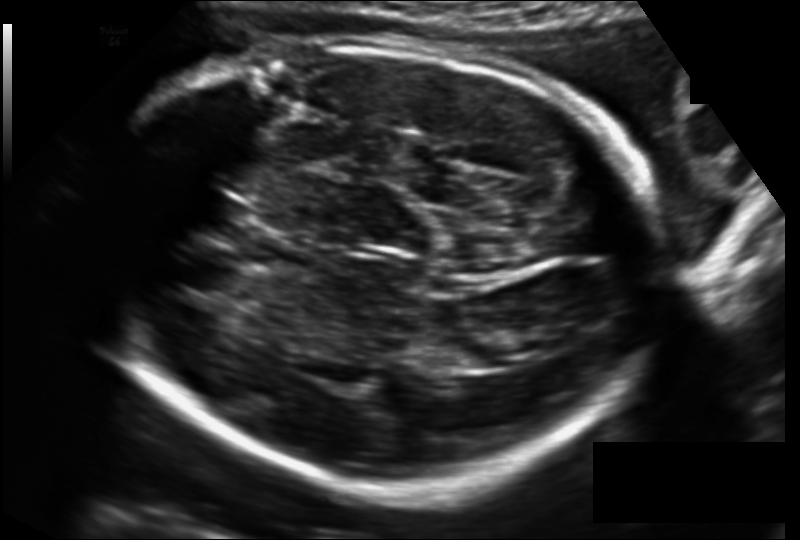
Estimate the fetal head circumference from this 2D ultrasound. Image width: 133.8 mm.

Head circumference: 275.9 mm.